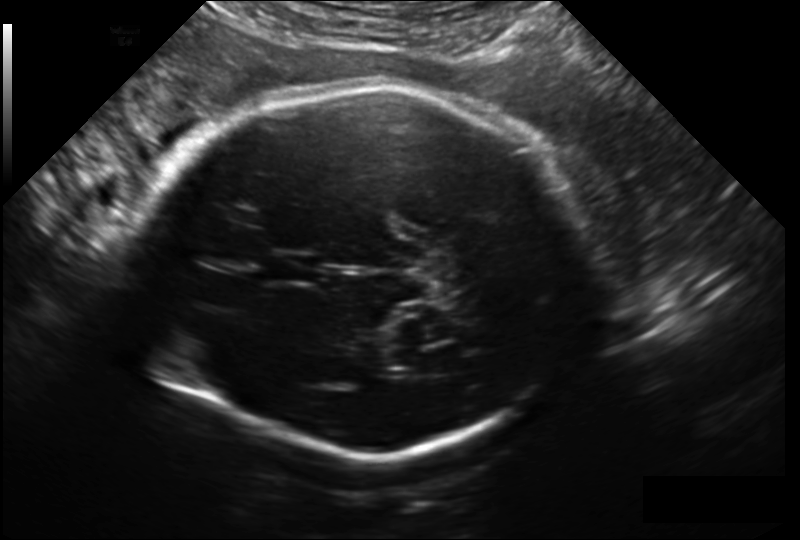
Fetal head ultrasound. Image width: 167.2 mm. Locate the cavum septum pellucidum.

CSP: [266,251,320,284]